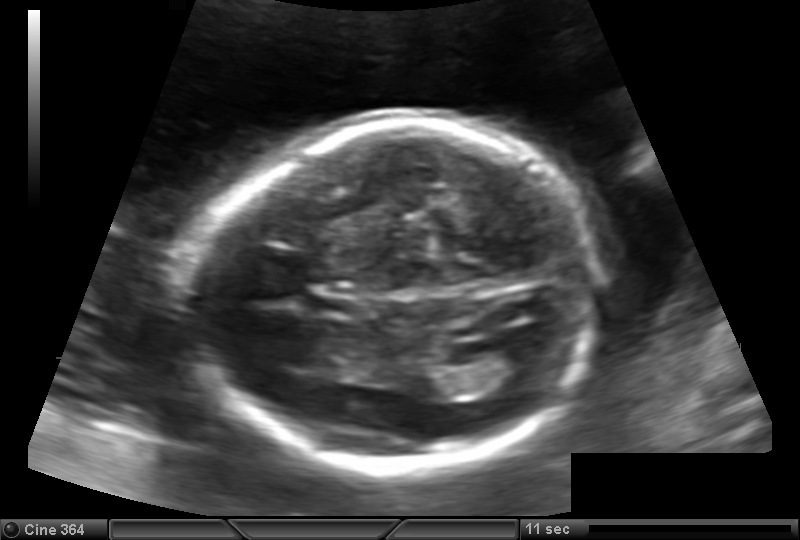
What is the fetal head circumference? Image width is 115.2 mm.

178.3 mm